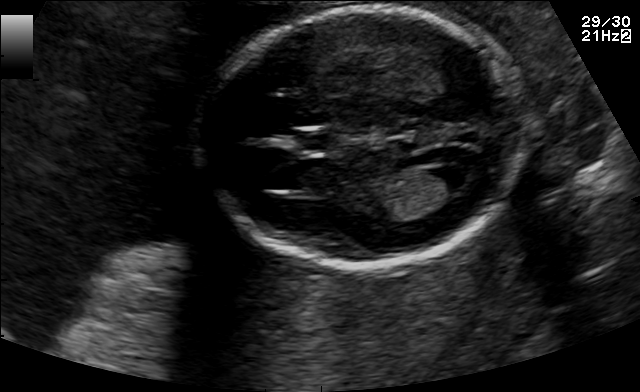
Which standard ultrasound plane is shown: fetal abdomen, fetal brain, fetal femur, fetal thorax, maternal cervix, or other? If it's fetal brain and one of the three standard brain planes (trans-thalamic, trans-cerebellum, trans-ventricular), name which.

Fetal brain (trans-ventricular plane)